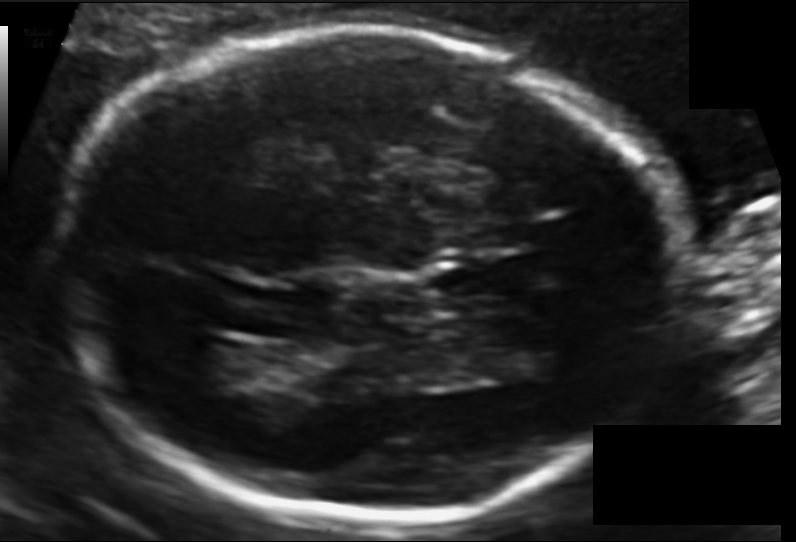
Fetal head ultrasound. Image width: 95.4 mm. Give [x1,y1,x2,y2] bounding boxes for each visible structure among: fetal head, CSP, LV.

Head: [52,27,684,517]
CSP: [437,265,519,299]
Lateral ventricle: [164,330,251,388]